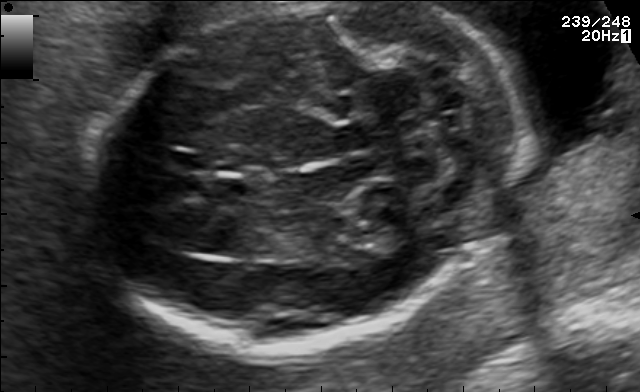
Fetal brain, trans-cerebellum plane. Locate the fetal head.

Head: [88,2,505,352]